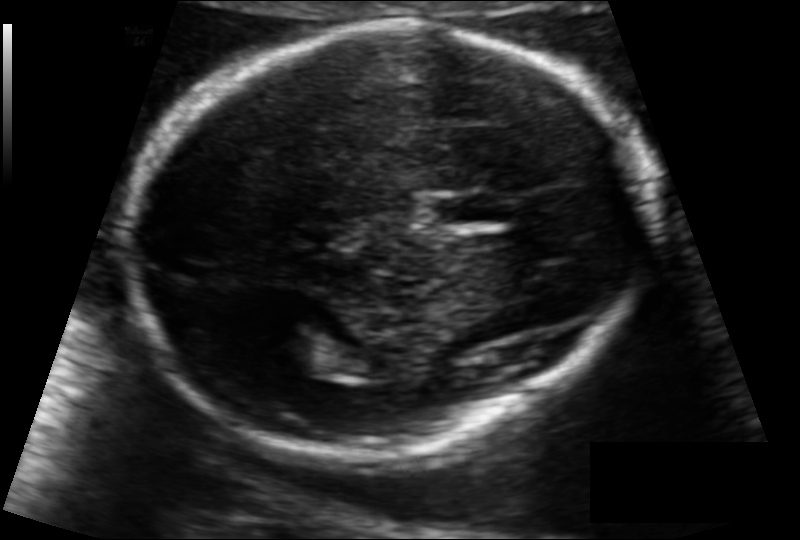
Estimate the fetal head circumference from this 2D ultrasound.

Head circumference: 172.6 mm (image width 88.7 mm).